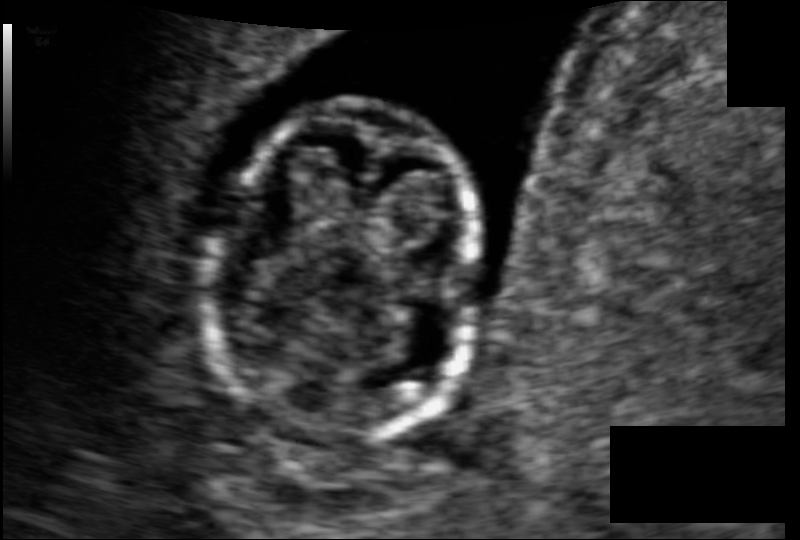
Estimate the fetal head circumference from this 2D ultrasound. Image width: 59.1 mm.

Head circumference: 74.6 mm.